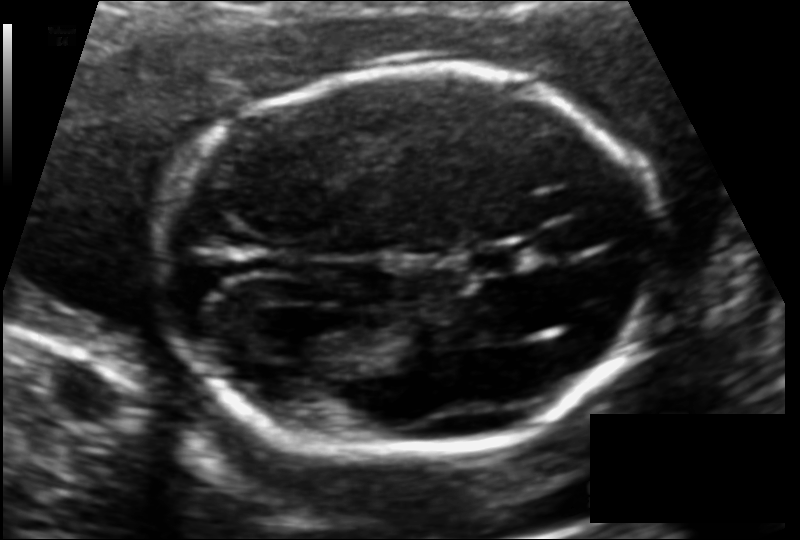
In this fetal head ultrasound, give the bounding box of the fetal head. Image width: 93.1 mm.

[159,72,661,453]